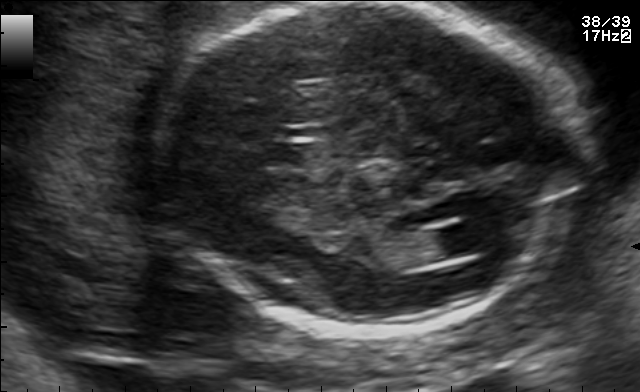
In this fetal brain, trans-ventricular plane, give the bounding box of the fetal head.

[152,2,583,336]